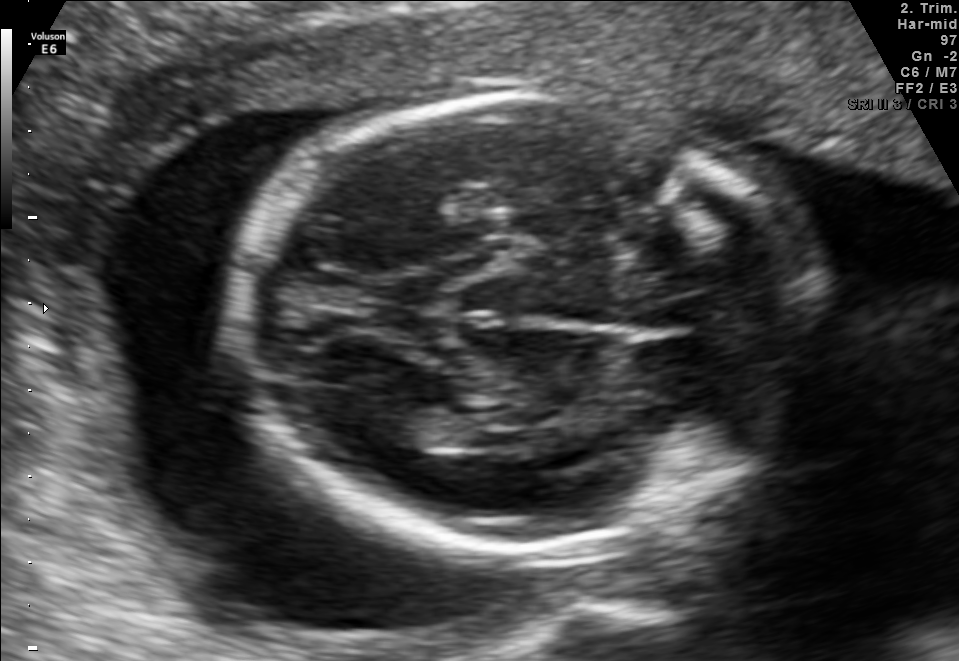
In this fetal brain, trans-thalamic plane, give the bounding box of the fetal head.

[225,96,832,547]